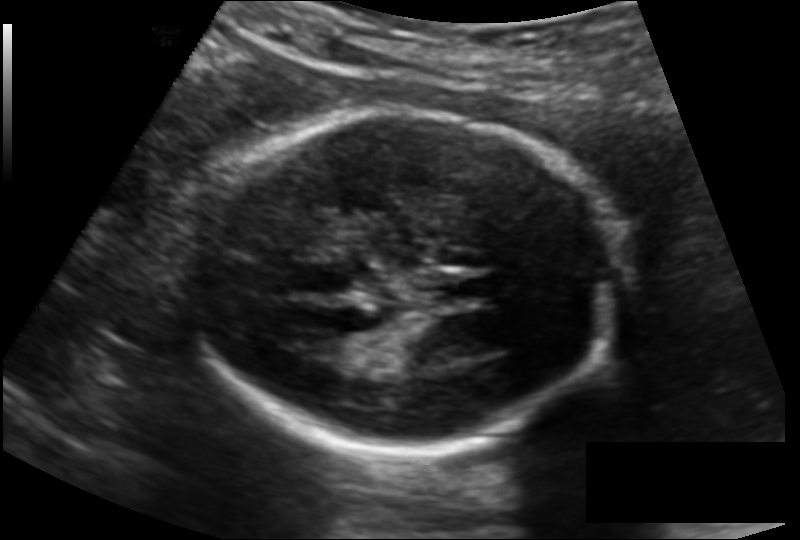
Fetal head ultrasound. Image width: 107.6 mm. Where is the fetal head?

Head bounding box: [191,112,626,454]